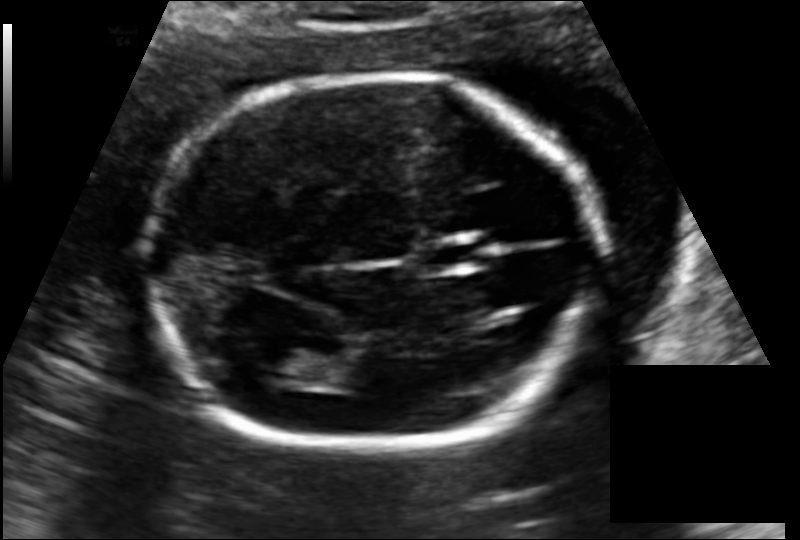
In this fetal head ultrasound, give the bounding box of the fetal head. Image width: 101.6 mm.

[148,74,603,453]